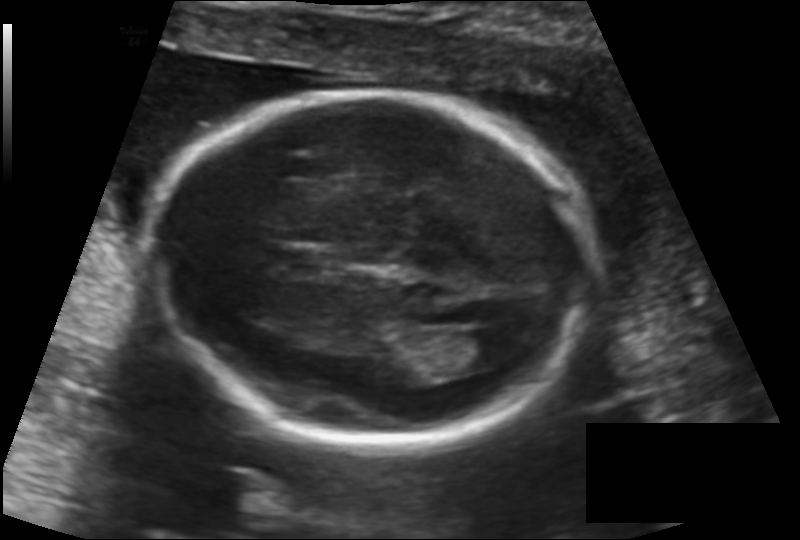
Measure the fetal head circumference shown in this ultrasound image. Image width: 109.6 mm.

Head circumference: 175.1 mm.